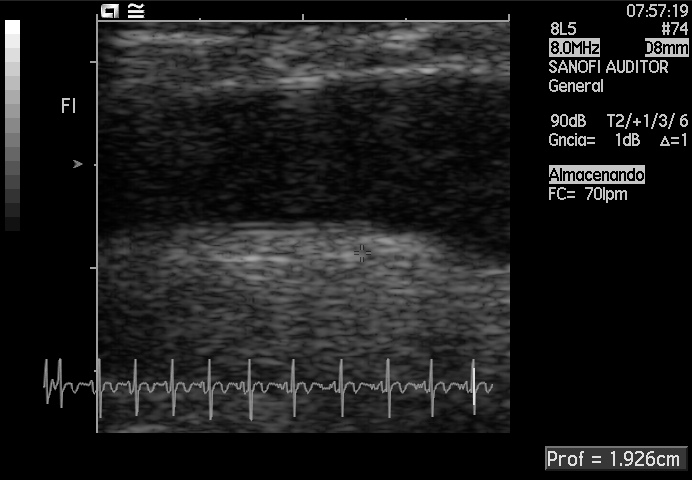
Classify this ultrasound image as one of these — fetal abdomen, fetal brain, fetal femur, fetal thorax, maternal cervix, or other. If it's fetal brain and one of the three standard brain planes (trans-thalamic, trans-cerebellum, trans-ventricular), name which.

Other